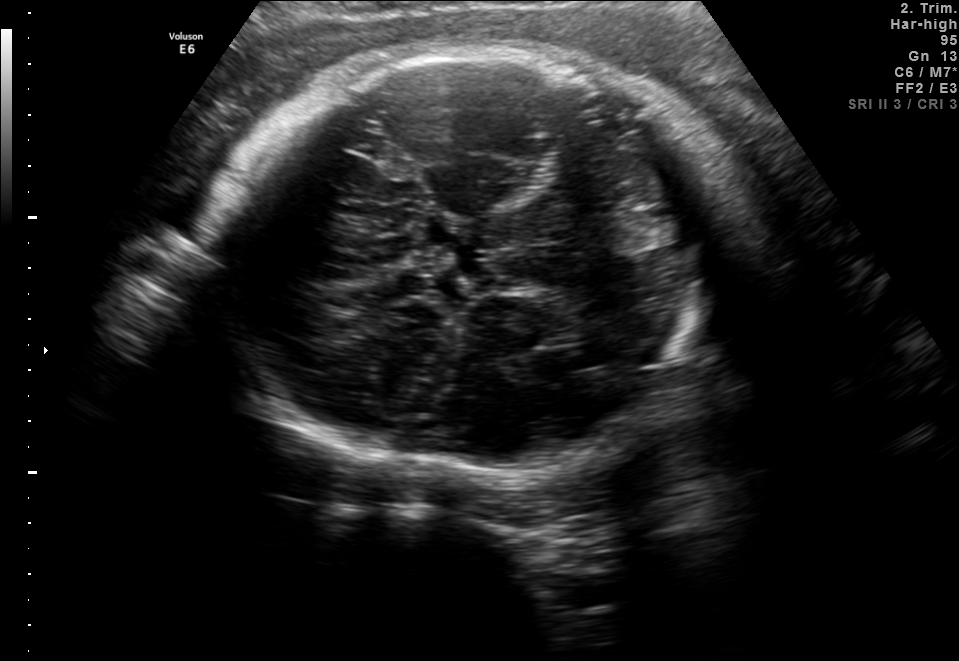
In this fetal brain, trans-thalamic plane, give bounding boxes for the head outline, cavum septum pellucidum (CSP), and lateral ventricle (LV), where visible.

Head: [204,49,747,472]